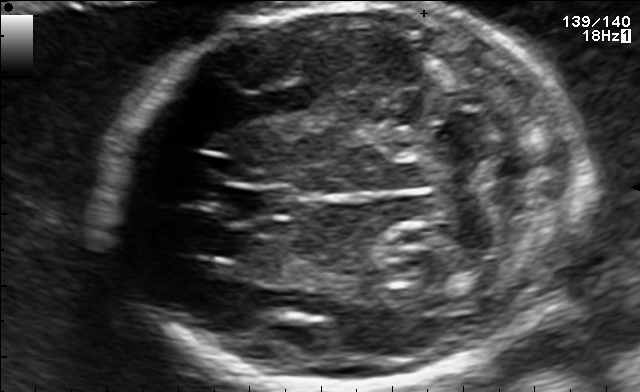
In this fetal brain, trans-cerebellum plane, give bounding boxes for the head outline, cavum septum pellucidum (CSP), and lateral ventricle (LV), where visible.

Head: [107,5,587,388]
CSP: [230,185,294,219]